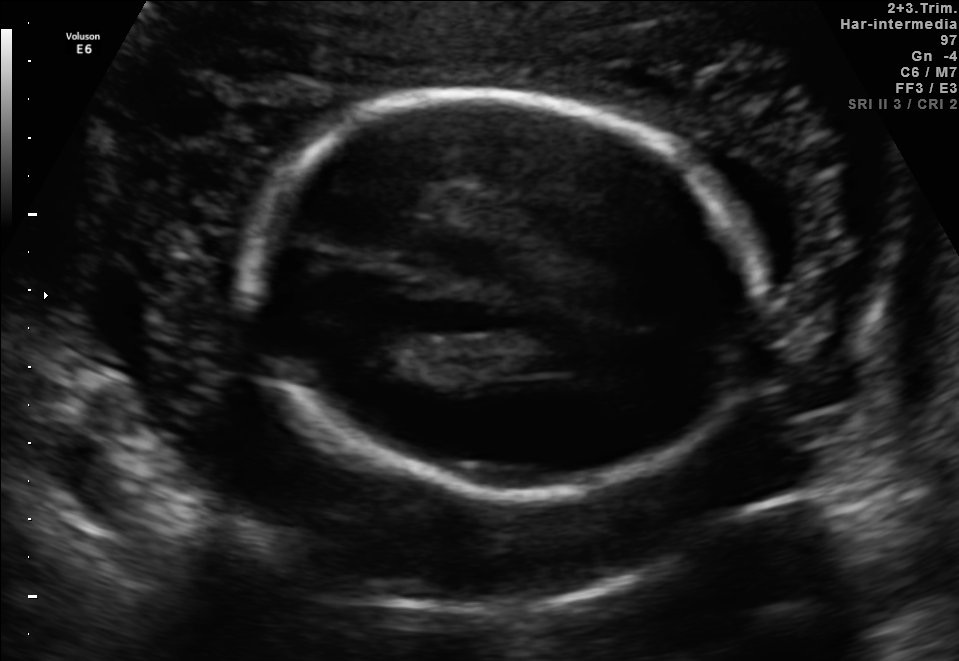
In this fetal brain, trans-thalamic plane, give bounding boxes for the head outline, cavum septum pellucidum (CSP), and lateral ventricle (LV), where visible.

Head: [250,98,765,499]